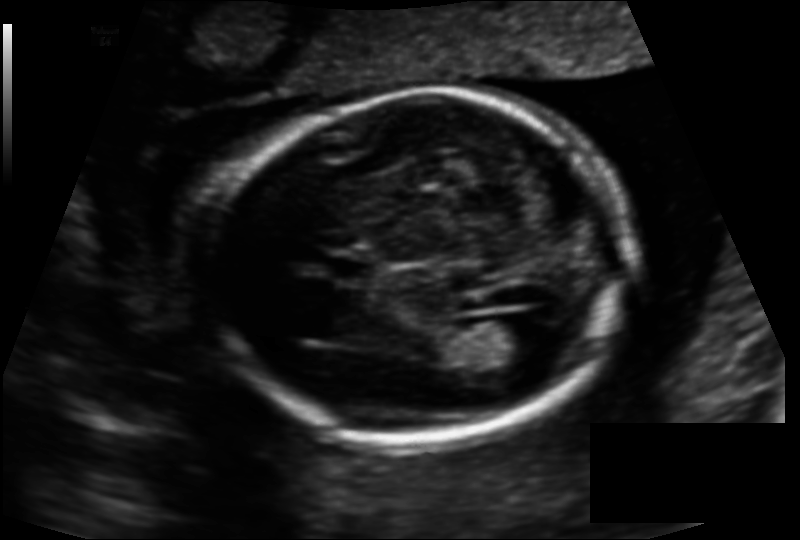
Fetal head ultrasound. Image width: 107.3 mm. Locate the fetal head.

Head: [205,93,628,444]